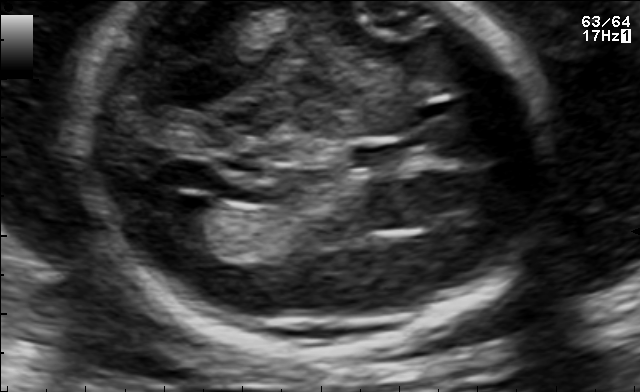
Fetal brain, trans-ventricular plane. Locate the cavum septum pellucidum (CSP) and lateral ventricle (LV), if visible. Give bounding boxes as [x1,y1,x2,y2].

Lateral ventricle: [142,187,214,242]